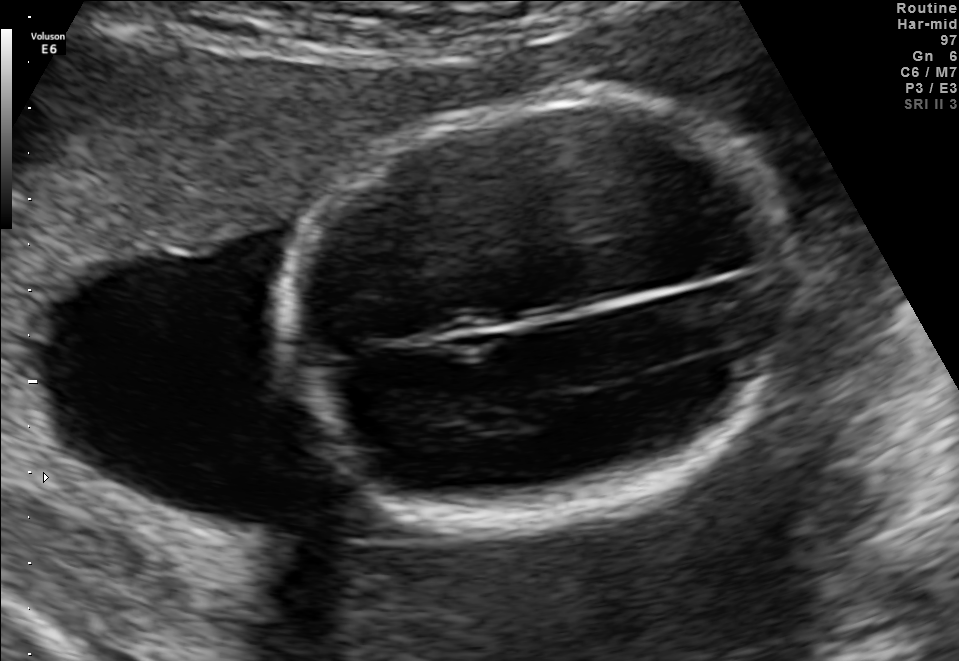
In this fetal brain, trans-thalamic plane, give bounding boxes for the head outline, cavum septum pellucidum (CSP), and lateral ventricle (LV), where visible.

Head: [291,103,790,518]